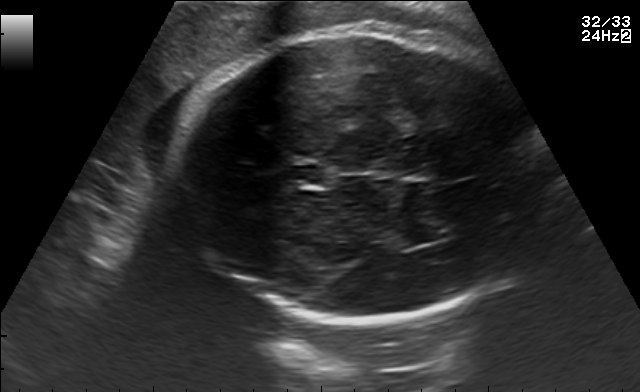
Fetal brain, trans-thalamic plane. Where is the lateral ventricle?

Lateral ventricle bounding box: [391,220,452,252]